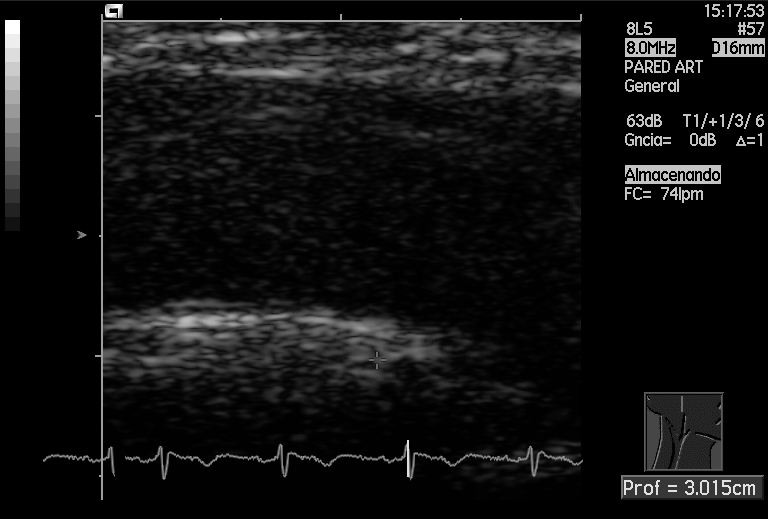
This is a 2D ultrasound frame. Does it show fetal abdomen, fetal brain, fetal femur, fetal thorax, maternal cervix, or other? If it's fetal brain and one of the three standard brain planes (trans-thalamic, trans-cerebellum, trans-ventricular), name which.

Other